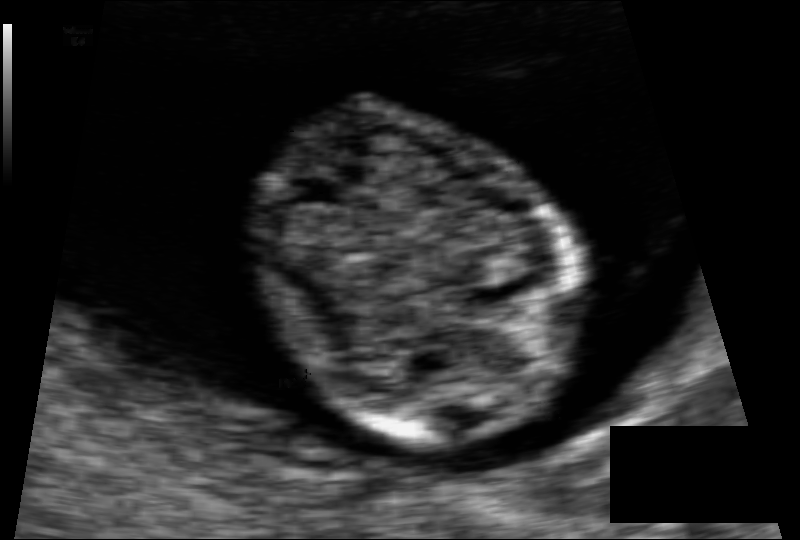
Estimate the fetal head circumference from this 2D ultrasound.

Head circumference: 65.7 mm (image width 49.5 mm).